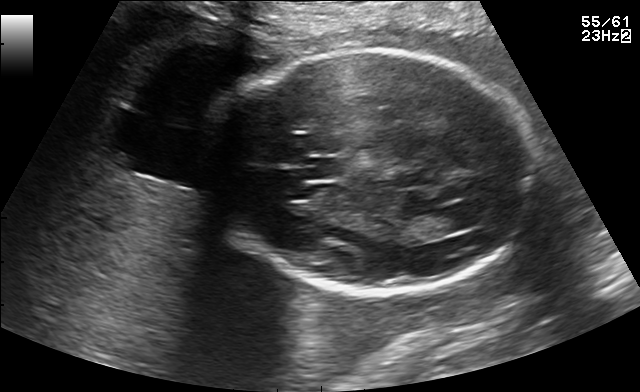
Fetal brain, trans-thalamic plane. Where is the fetal head?

Head bounding box: [209,49,538,290]